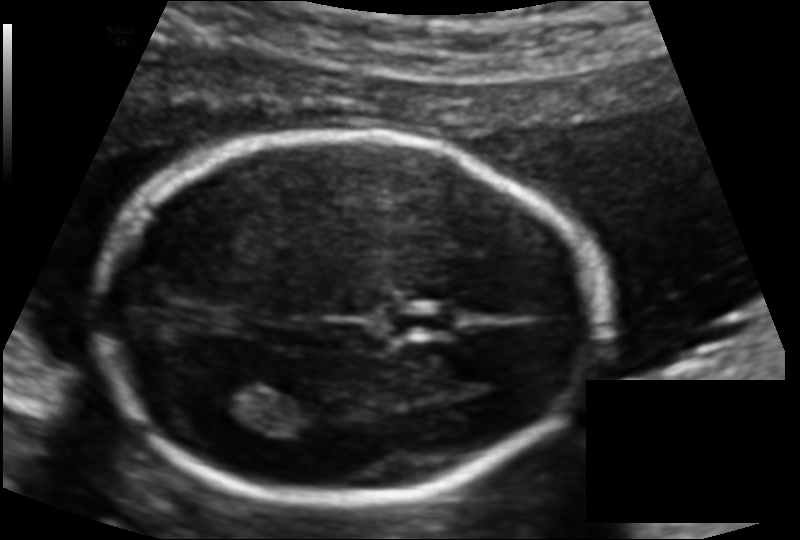
In this fetal head ultrasound, give the bounding box of the lateral ventricle. Image width: 91.6 mm.

[200,363,285,435]